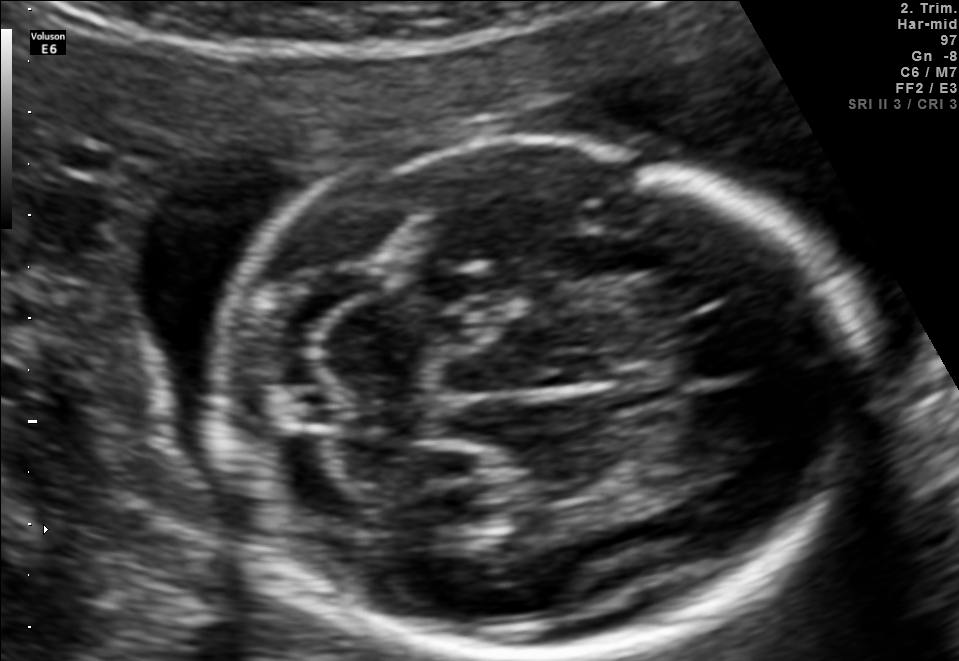
Which standard ultrasound plane is shown: fetal abdomen, fetal brain, fetal femur, fetal thorax, maternal cervix, or other? If it's fetal brain and one of the three standard brain planes (trans-thalamic, trans-cerebellum, trans-ventricular), name which.

Fetal brain (trans-cerebellum plane)